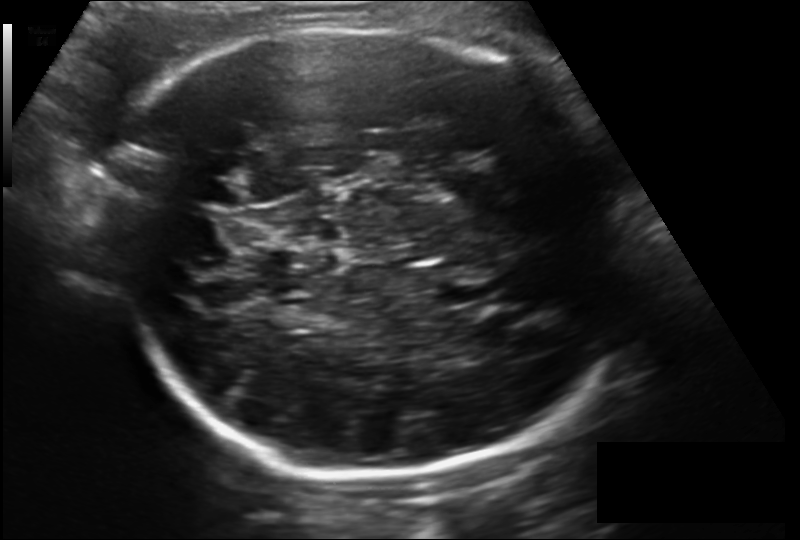
In this fetal head ultrasound, give bounding boxes for the head outline, cavum septum pellucidum (CSP), and lateral ventricle (LV), where visible. Image width: 152.2 mm.

Head: [97,28,630,476]